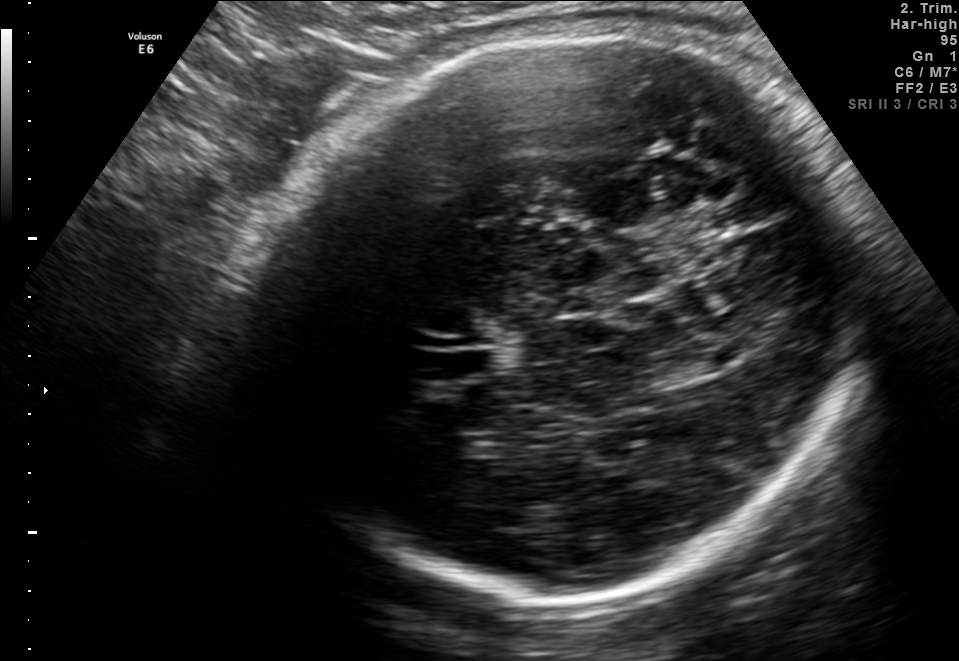
Fetal brain, trans-thalamic plane. Locate the fetal head.

Head: [232,32,867,597]